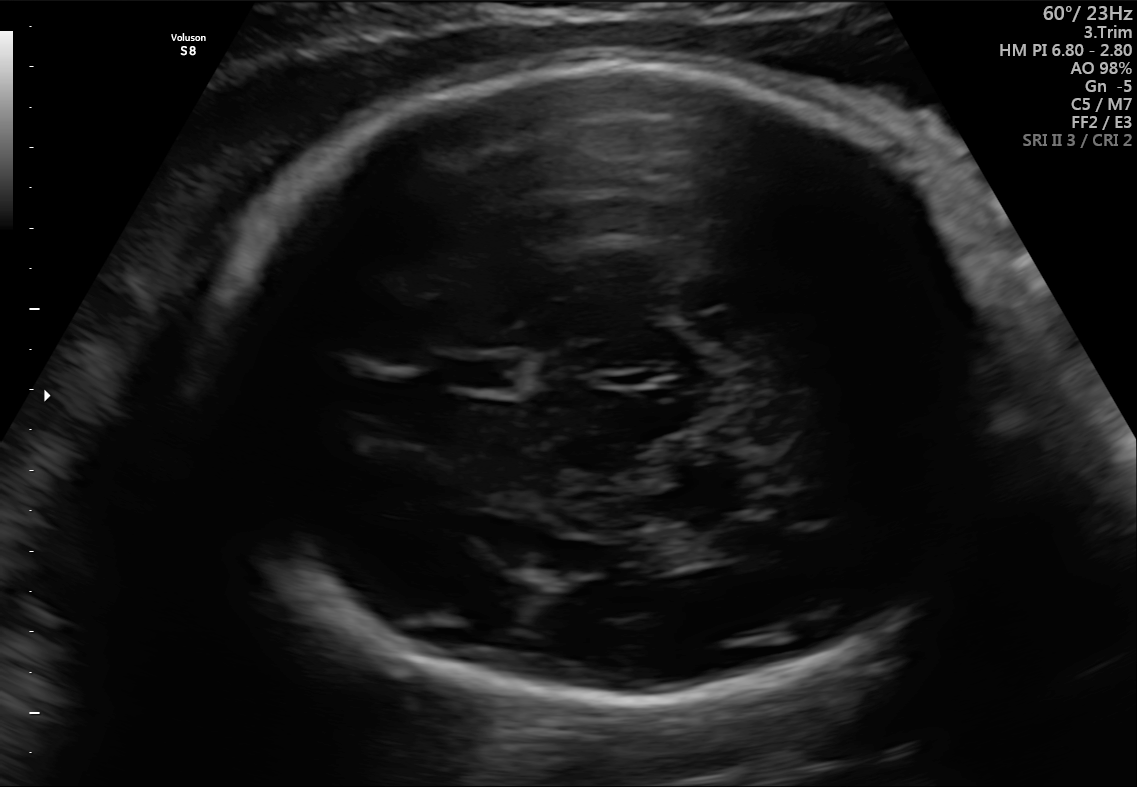
Fetal brain, trans-thalamic plane. Locate the cavum septum pellucidum.

CSP: [435,355,523,391]